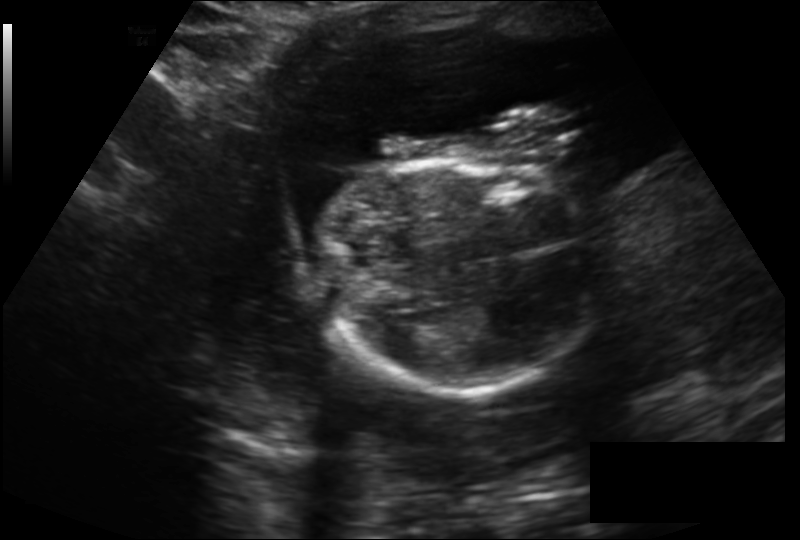
In this fetal head ultrasound, give bounding boxes for the head outline, cavum septum pellucidum (CSP), and lateral ventricle (LV), where visible. Image width: 155.8 mm.

Head: [320,158,596,395]